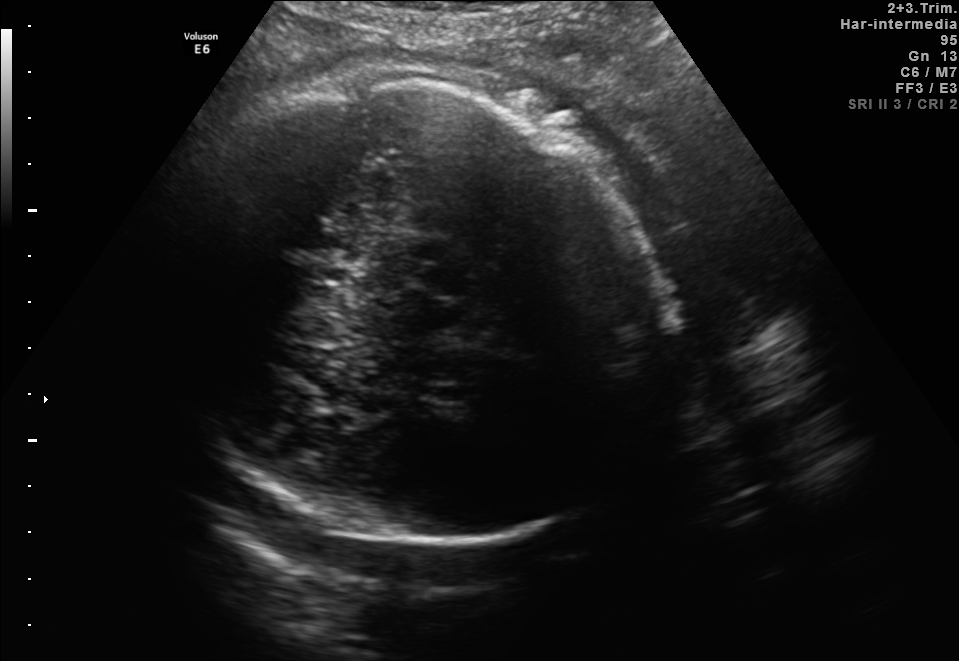
Fetal brain, trans-thalamic plane. Where is the fetal head?

Head bounding box: [140,83,677,542]